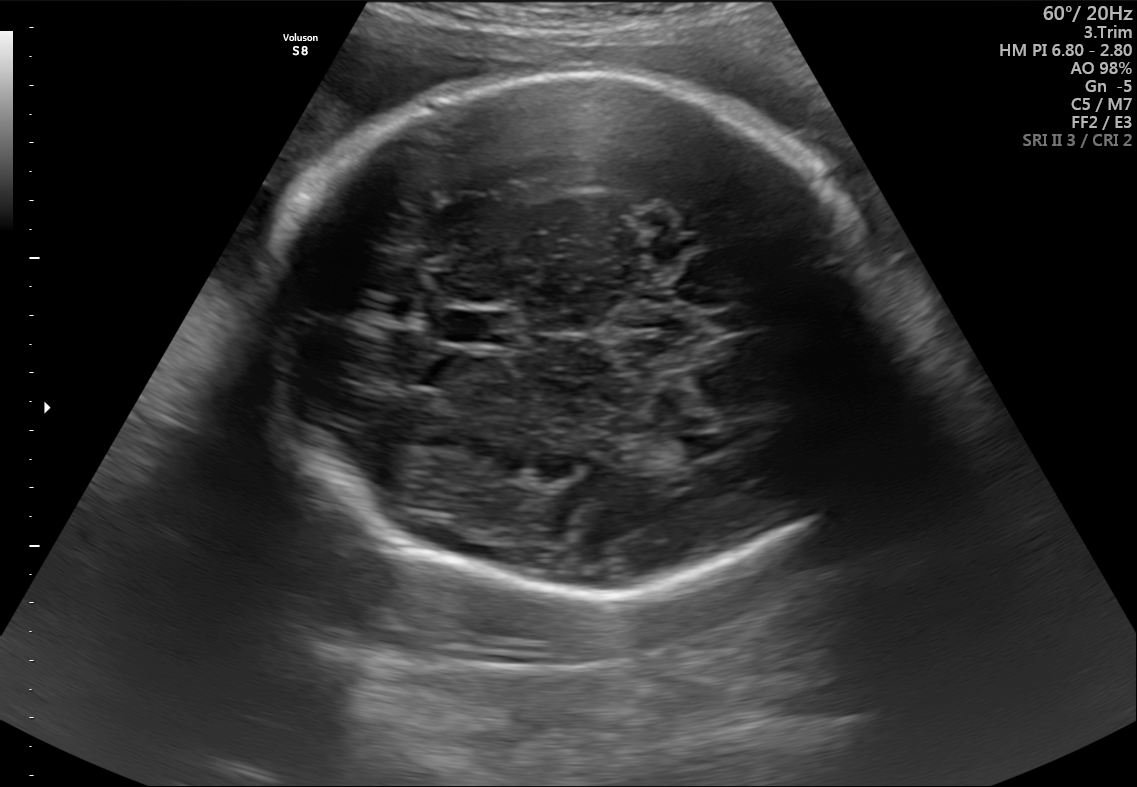
Fetal brain, trans-thalamic plane. Give [x1,y1,x2,y2] bounding boxes for each visible structure among: fetal head, CSP, LV.

Head: [269,71,903,599]
CSP: [445,310,515,345]
Lateral ventricle: [669,433,710,463]